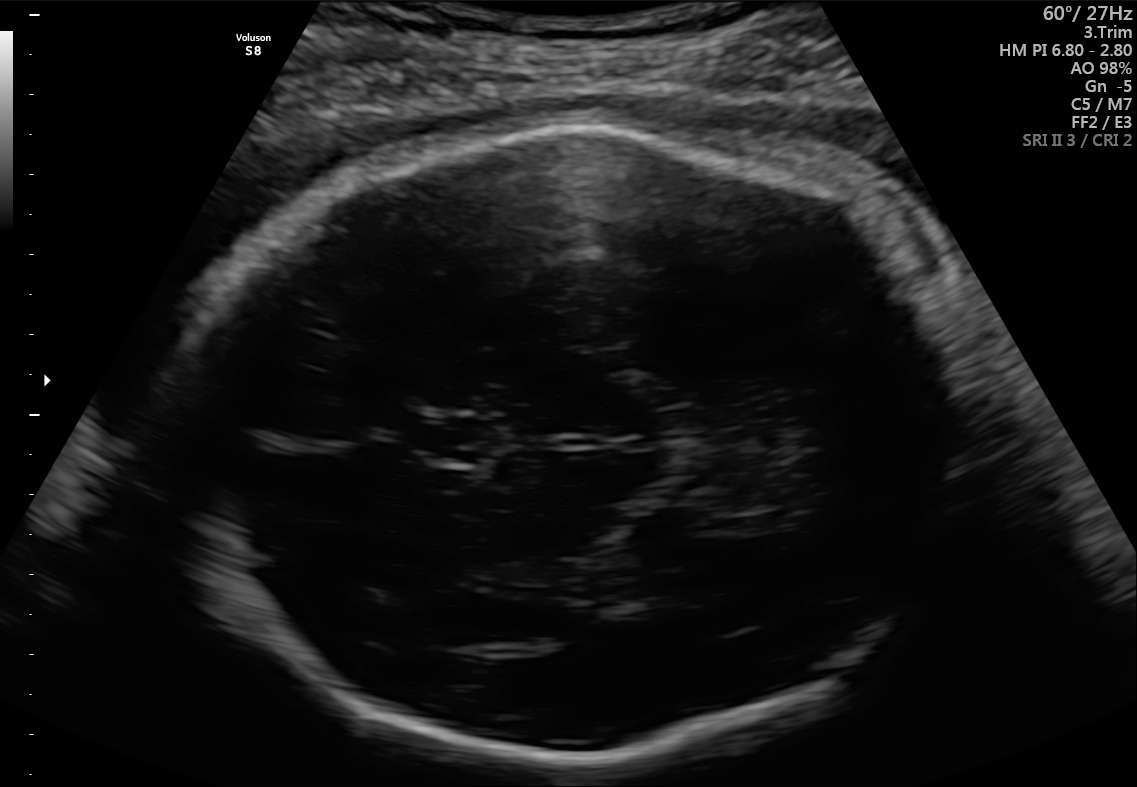
Fetal brain, trans-thalamic plane. Locate the fetal head and, if visible, the cavum septum pellucidum (CSP) and lateral ventricle (LV). Give bounding boxes as [x1,y1,x2,y2].

Head: [166,130,992,764]
CSP: [418,417,488,464]